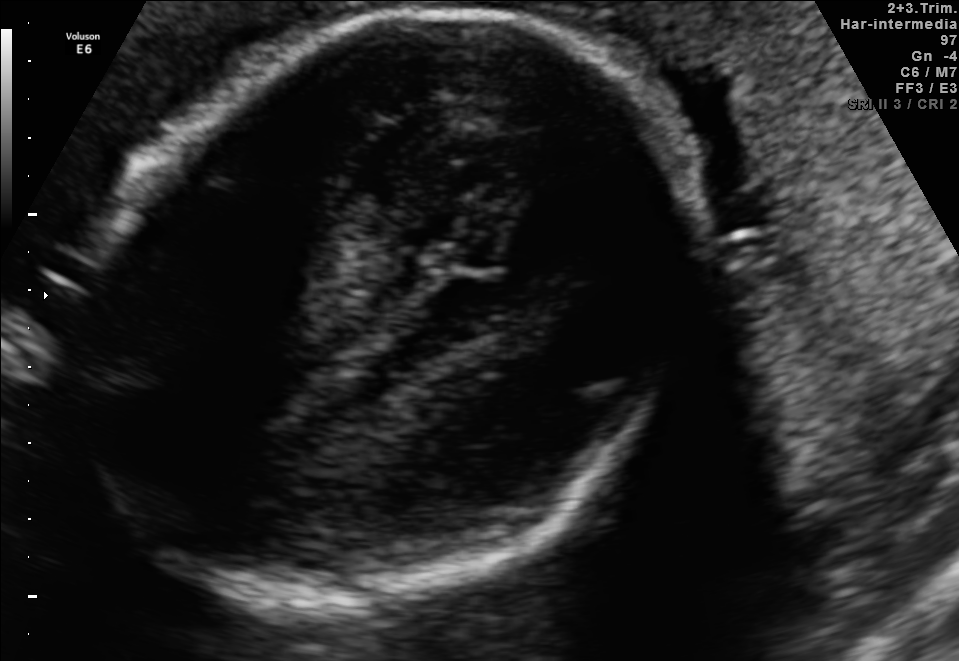
In this fetal brain, trans-thalamic plane, give the bounding box of the fetal head.

[80,9,683,612]